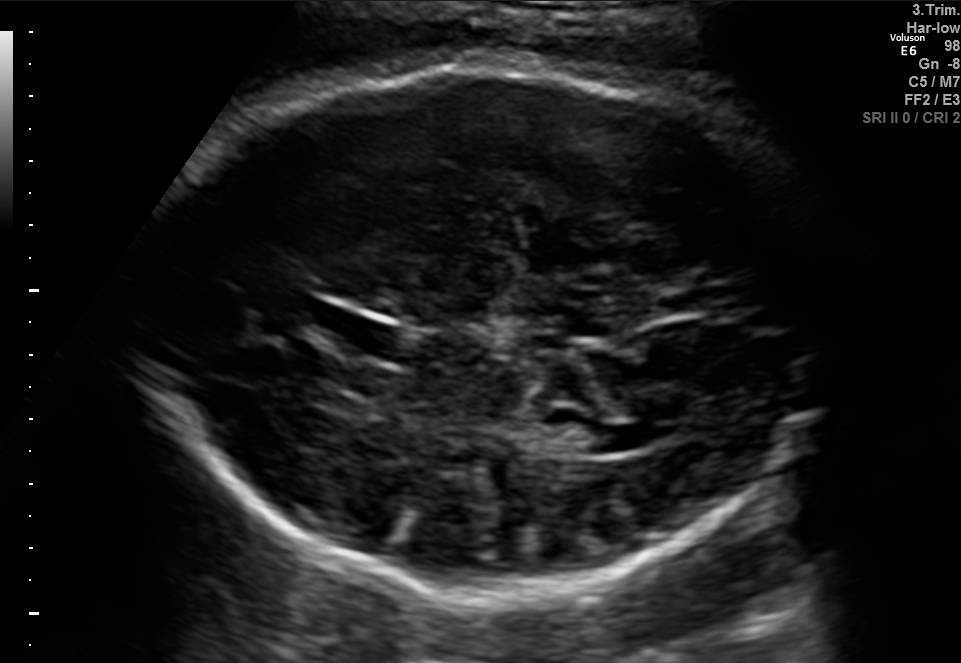
Fetal brain, trans-thalamic plane. Locate the lateral ventricle.

Lateral ventricle: [535,420,618,454]